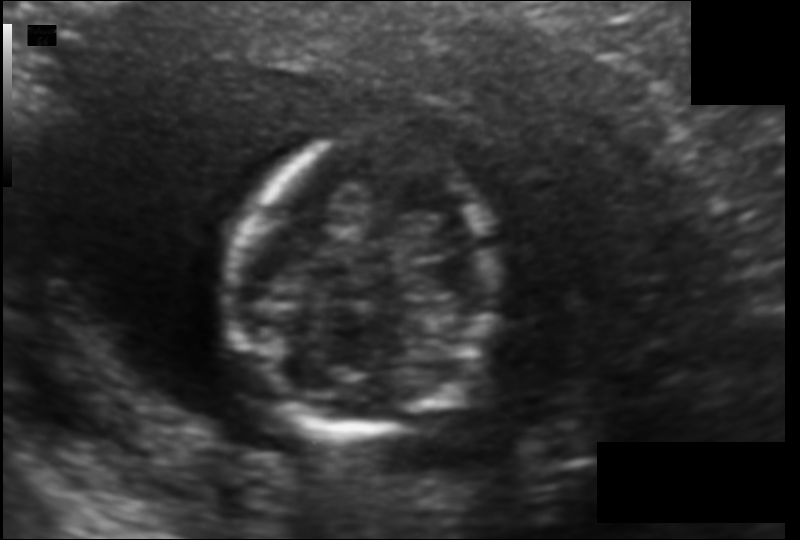
In this fetal head ultrasound, give the bounding box of the fetal head. Image width: 83.0 mm.

[228,138,494,435]